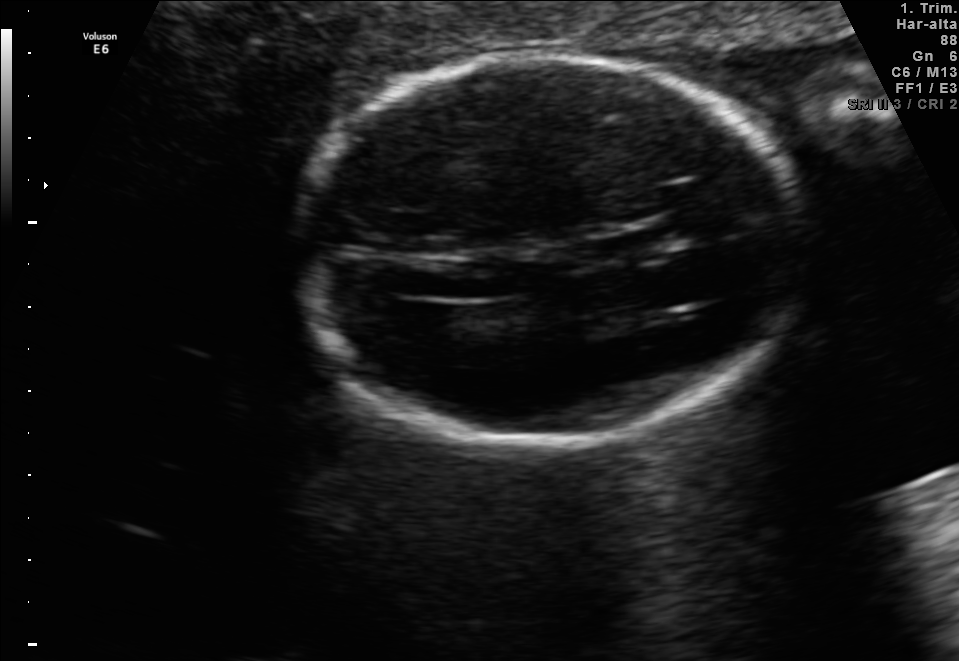
Fetal brain, trans-thalamic plane. Where is the fetal head?

Head bounding box: [297,58,804,443]